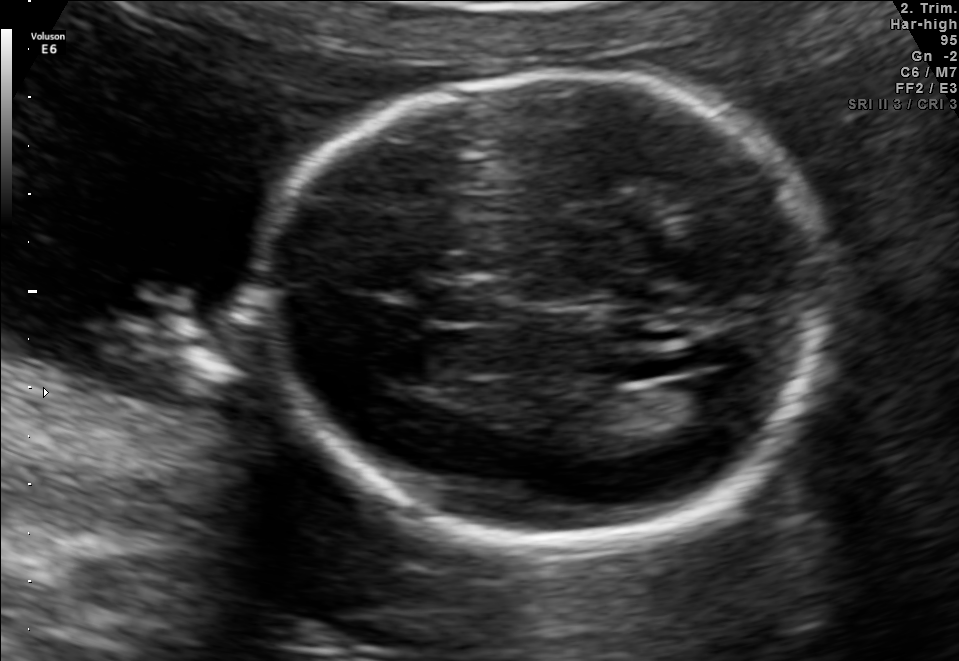
In this fetal brain, trans-ventricular plane, give the bounding box of the cavum septum pellucidum.

[427,290,497,323]